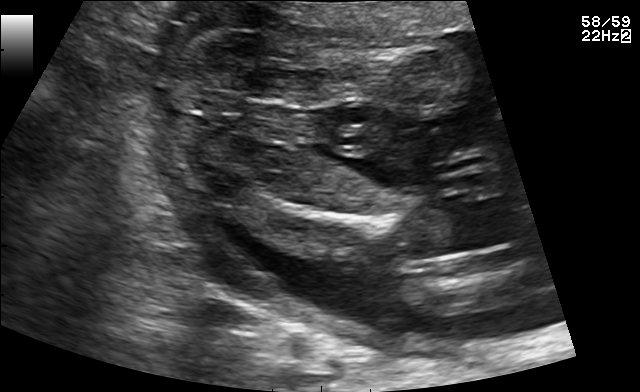
Classify this ultrasound image as one of these — fetal abdomen, fetal brain, fetal femur, fetal thorax, maternal cervix, or other. If it's fetal brain and one of the three standard brain planes (trans-thalamic, trans-cerebellum, trans-ventricular), name which.

Fetal femur